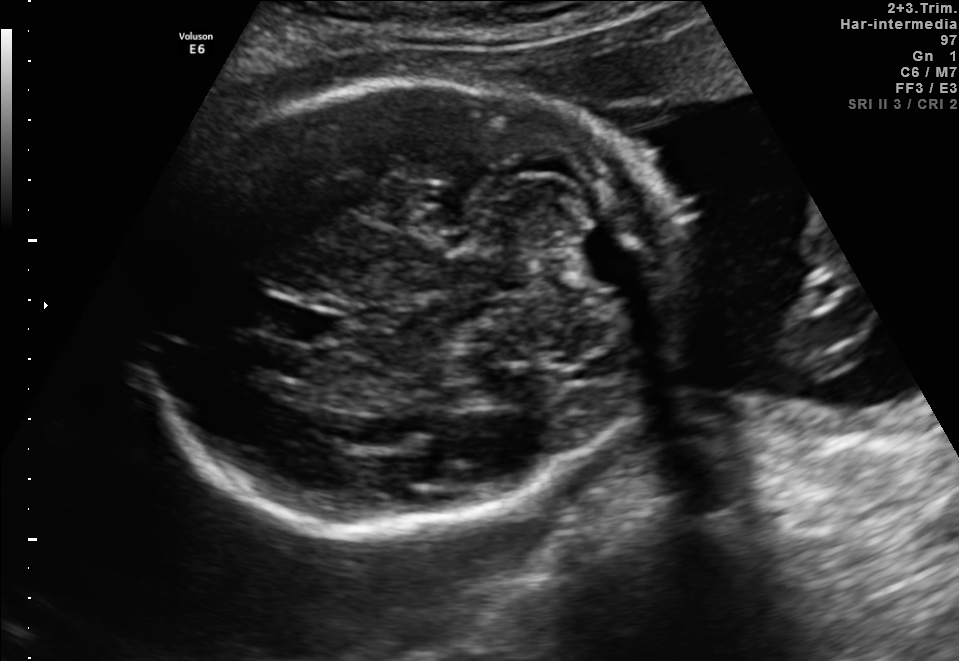
Fetal brain, trans-cerebellum plane. Locate the cavum septum pellucidum.

CSP: [250,291,333,351]